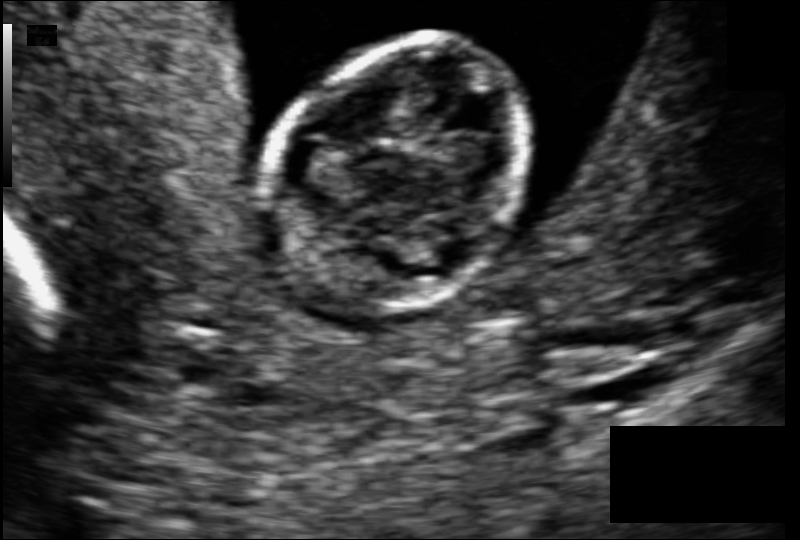
Fetal head ultrasound. Image width: 63.6 mm. Locate the fetal head.

Head: [266,41,532,315]